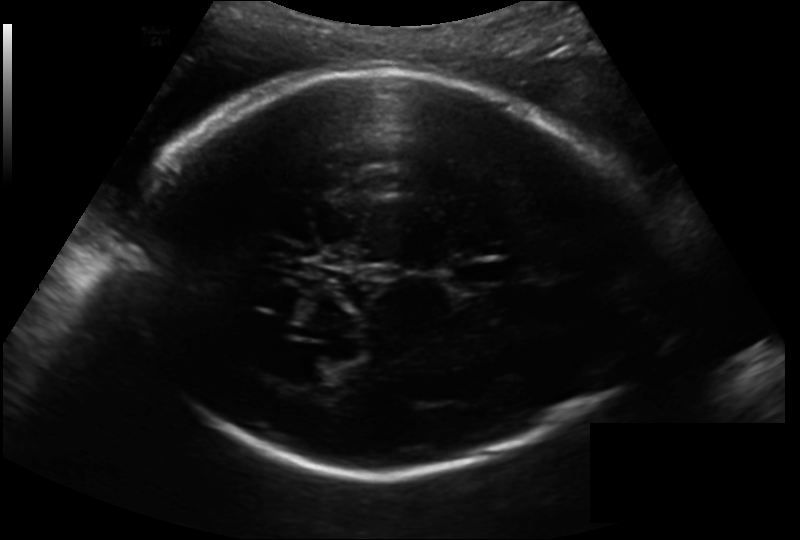
In this fetal head ultrasound, give the bounding box of the lateral ventricle. Image width: 154.5 mm.

[284,355,340,385]